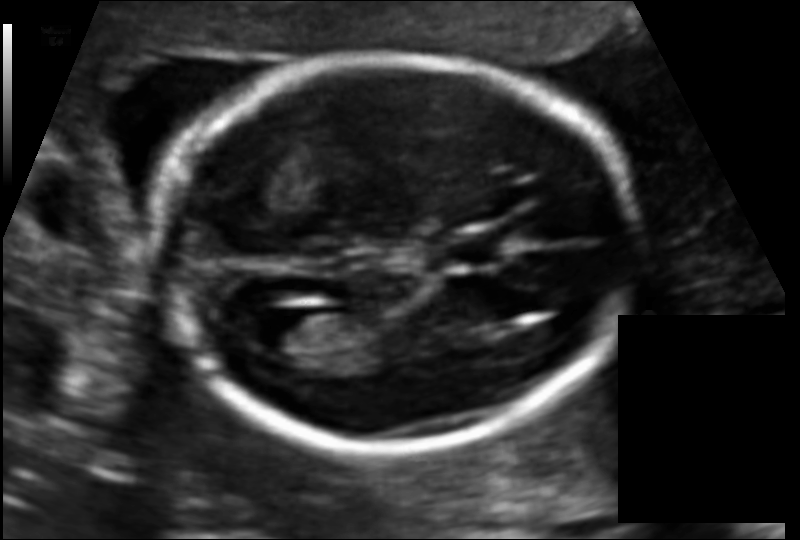
Fetal head ultrasound. Image width: 87.1 mm. Give [x1,y1,x2,y2] bounding boxes for each visible structure among: fetal head, CSP, LV.

Head: [158,55,636,446]
CSP: [443,234,501,268]
Lateral ventricle: [239,305,319,352]